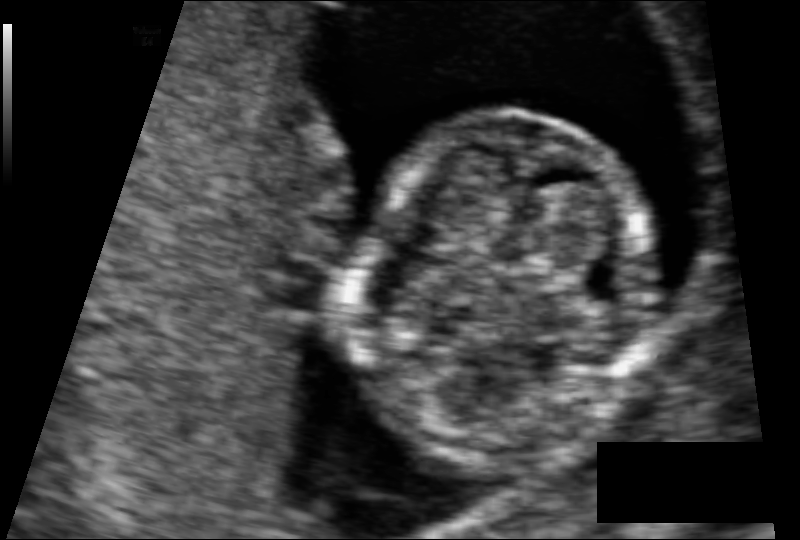
Fetal head ultrasound. Image width: 58.9 mm. Locate the fetal head and, if visible, the cavum septum pellucidum (CSP) and lateral ventricle (LV). Give bounding boxes as [x1,y1,x2,y2].

Head: [358,112,657,464]